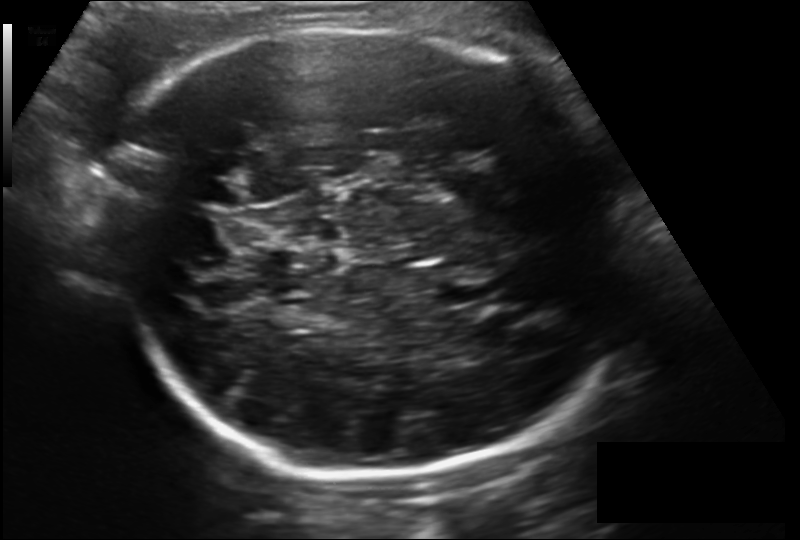
From this fetal ultrasound, estimate the head circumference (image width 152.2 mm).

Head circumference: 302.8 mm.